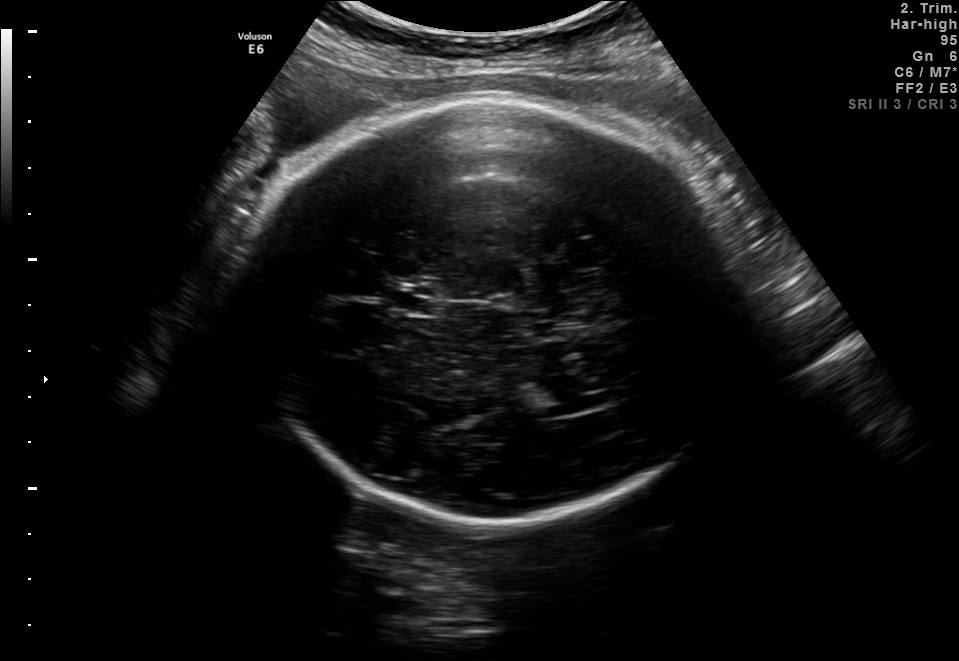
Fetal brain, trans-ventricular plane. Locate the fetal head.

Head: [234,91,751,526]